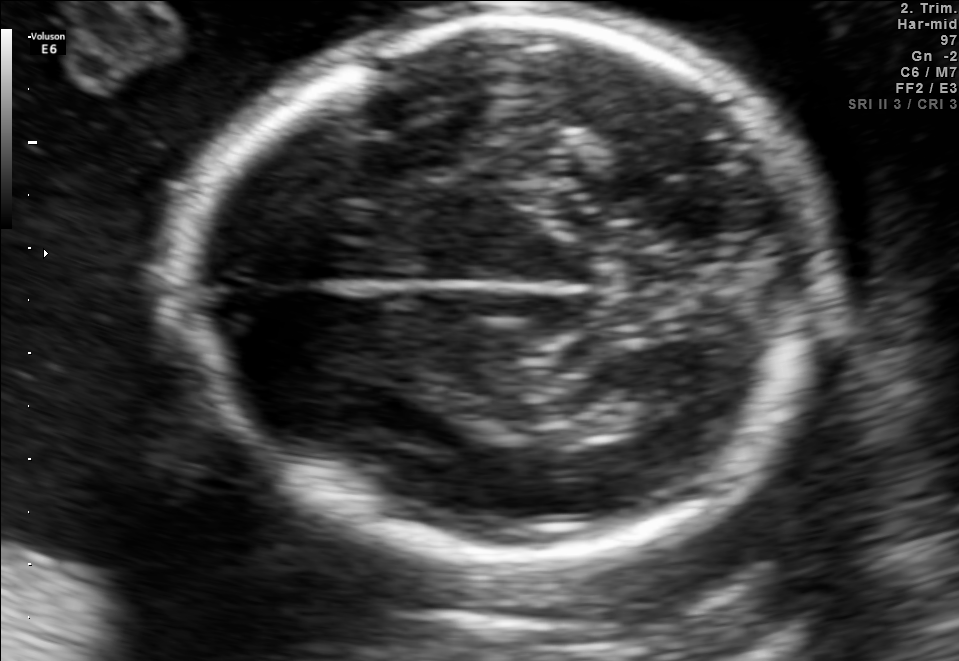
Fetal brain, trans-thalamic plane. Where is the fetal head?

Head bounding box: [177,17,836,568]